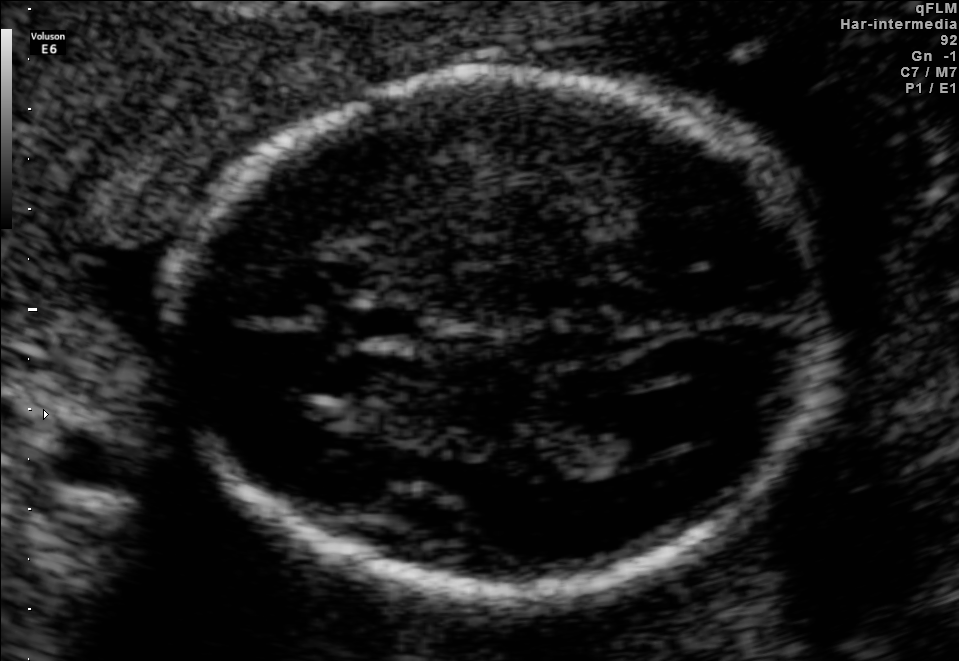
Fetal brain, trans-ventricular plane. Give [x1,y1,x2,y2] bounding boxes for each visible structure among: fetal head, CSP, LV.

Head: [153,63,852,604]
CSP: [350,306,437,337]